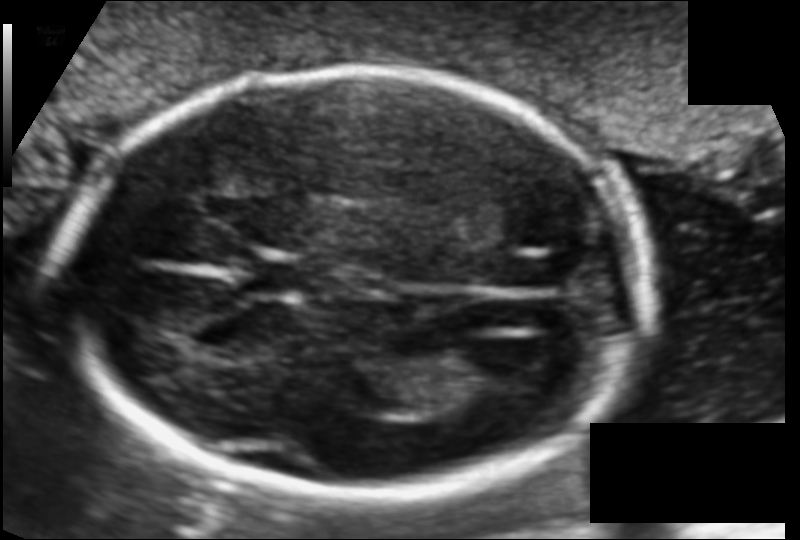
Fetal head ultrasound. Image width: 87.9 mm. Locate the fetal head.

Head: [69,69,644,495]